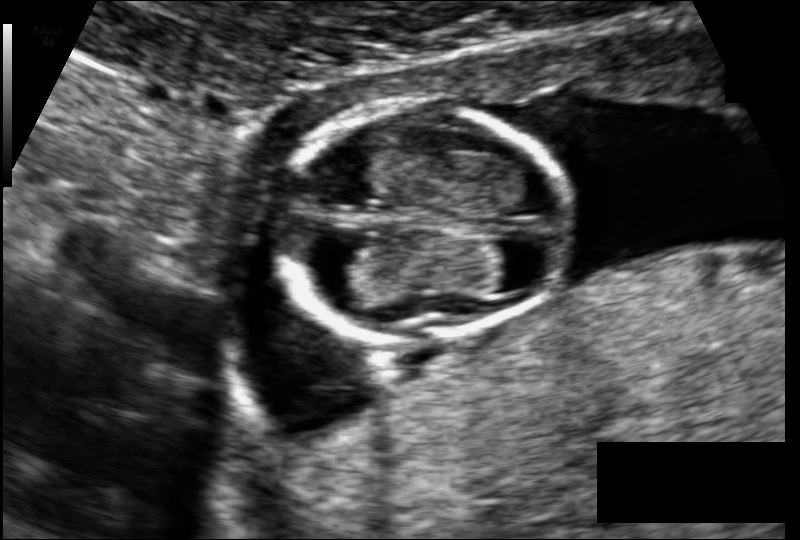
Fetal head ultrasound. Image width: 78.5 mm. Locate the fetal head and, if visible, the cavum septum pellucidum (CSP) and lateral ventricle (LV). Give bounding boxes as [x1,y1,x2,y2].

Head: [275,105,576,337]